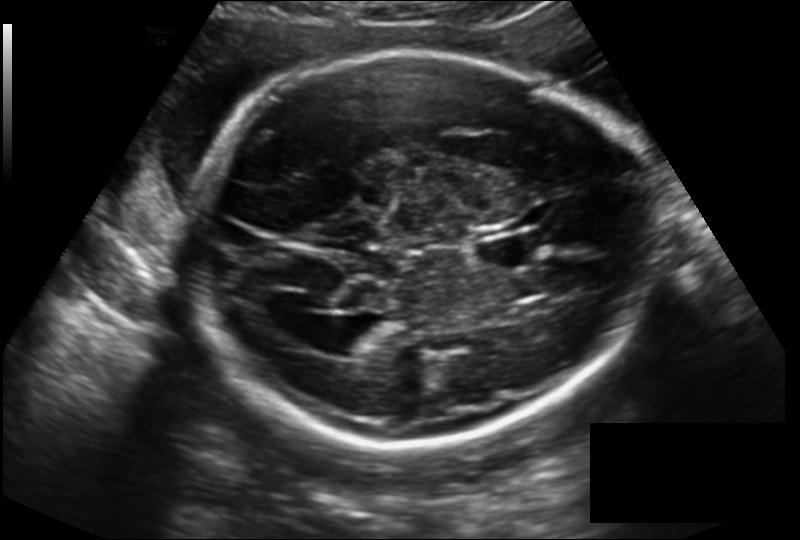
Fetal head ultrasound. Image width: 155.0 mm. Locate the lateral ventricle.

Lateral ventricle: [313,313,385,360]